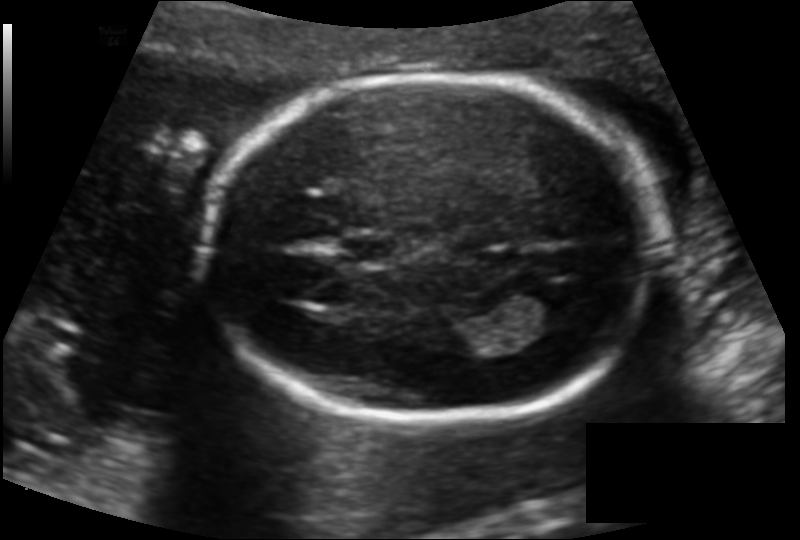
Fetal head ultrasound. Image width: 104.1 mm. Locate the cavum septum pellucidum.

CSP: [340,233,401,265]